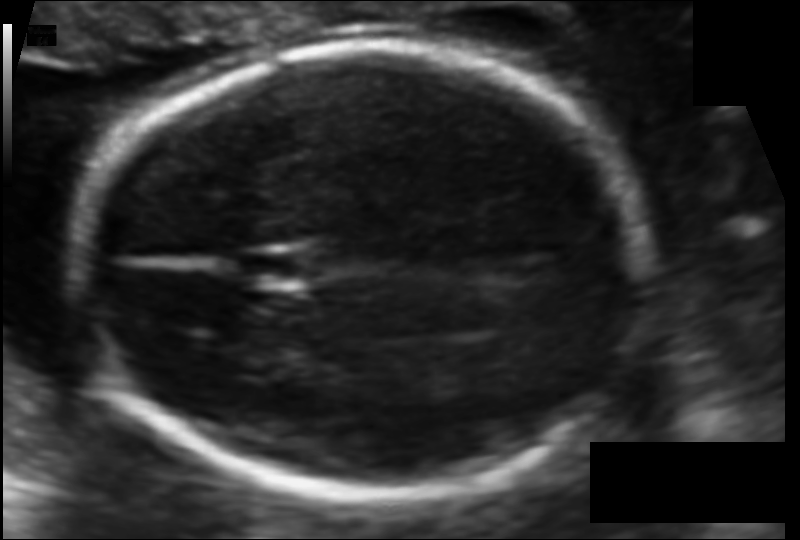
In this fetal head ultrasound, give bounding boxes for the head outline, cavum septum pellucidum (CSP), and lateral ventricle (LV), where visible. Image width: 84.8 mm.

Head: [81,47,644,500]
CSP: [235,248,308,290]